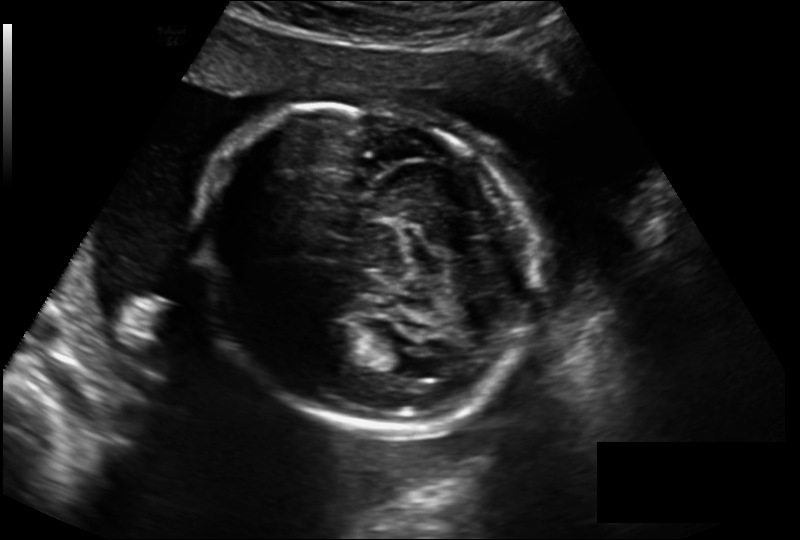
What is the fetal head circumference? Image width is 168.7 mm.

229.4 mm